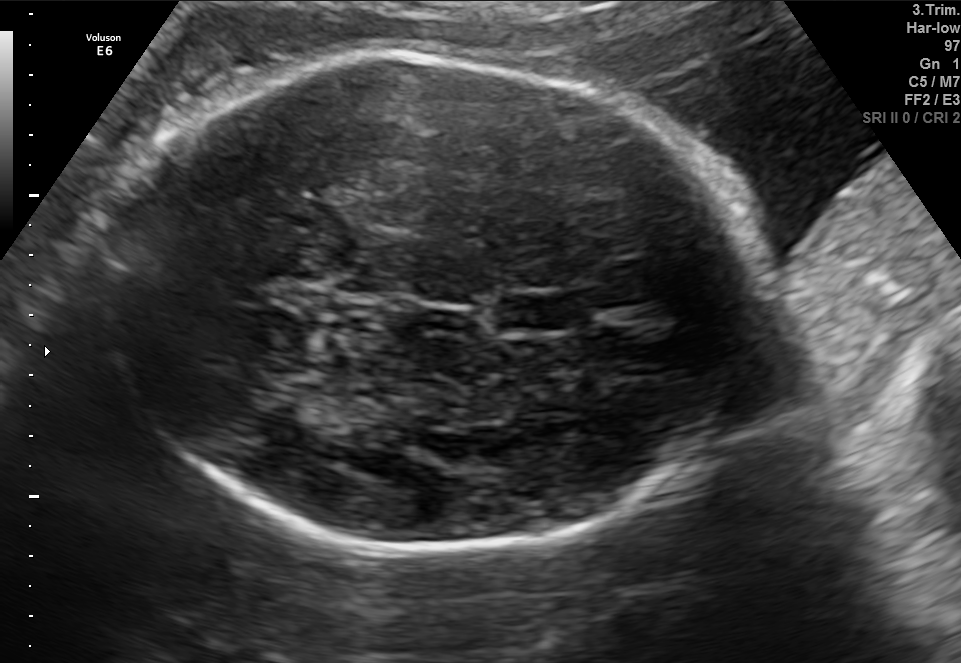
In this fetal brain, trans-thalamic plane, give bounding boxes for the head outline, cavum septum pellucidum (CSP), and lateral ventricle (LV), where visible.

Head: [93,53,762,550]
CSP: [496,294,562,331]